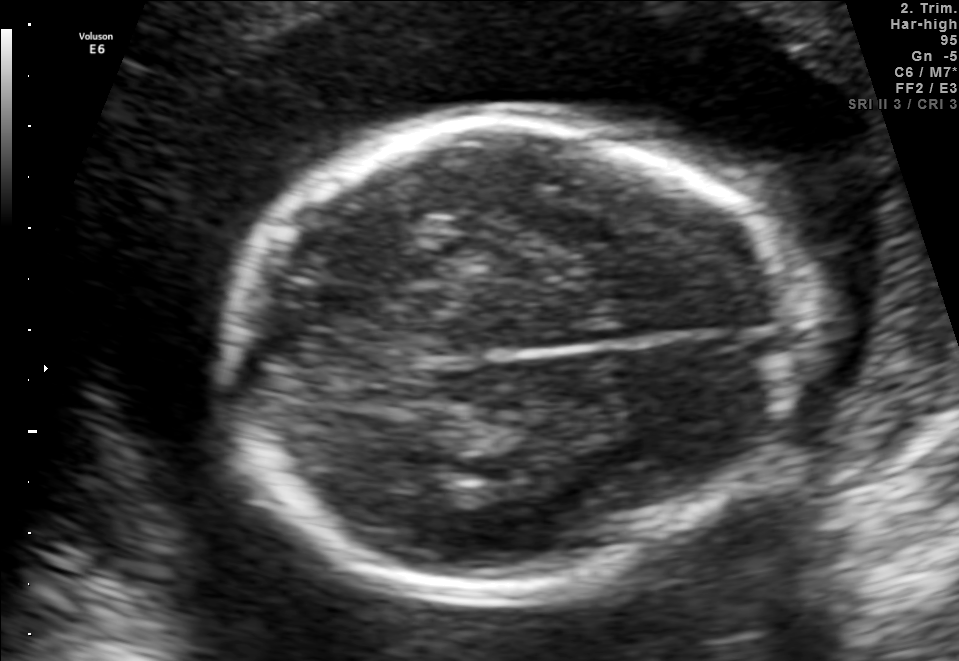
Fetal brain, trans-thalamic plane. Give [x1,y1,x2,y2] bounding boxes for each visible structure among: fetal head, CSP, LV.

Head: [218,118,803,595]